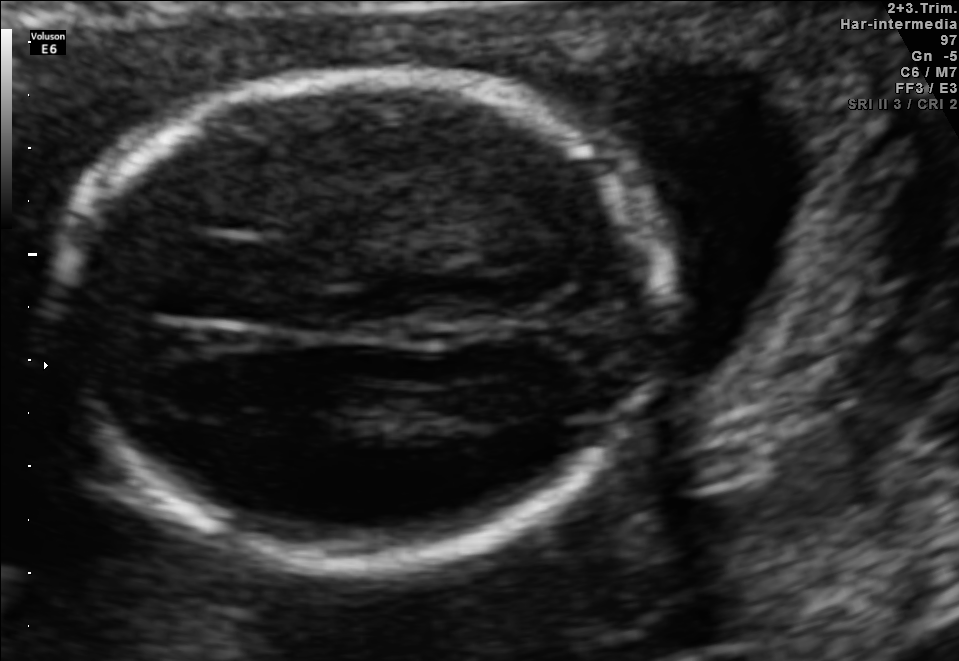
Which standard ultrasound plane is shown: fetal abdomen, fetal brain, fetal femur, fetal thorax, maternal cervix, or other? If it's fetal brain and one of the three standard brain planes (trans-thalamic, trans-cerebellum, trans-ventricular), name which.

Fetal brain (trans-thalamic plane)